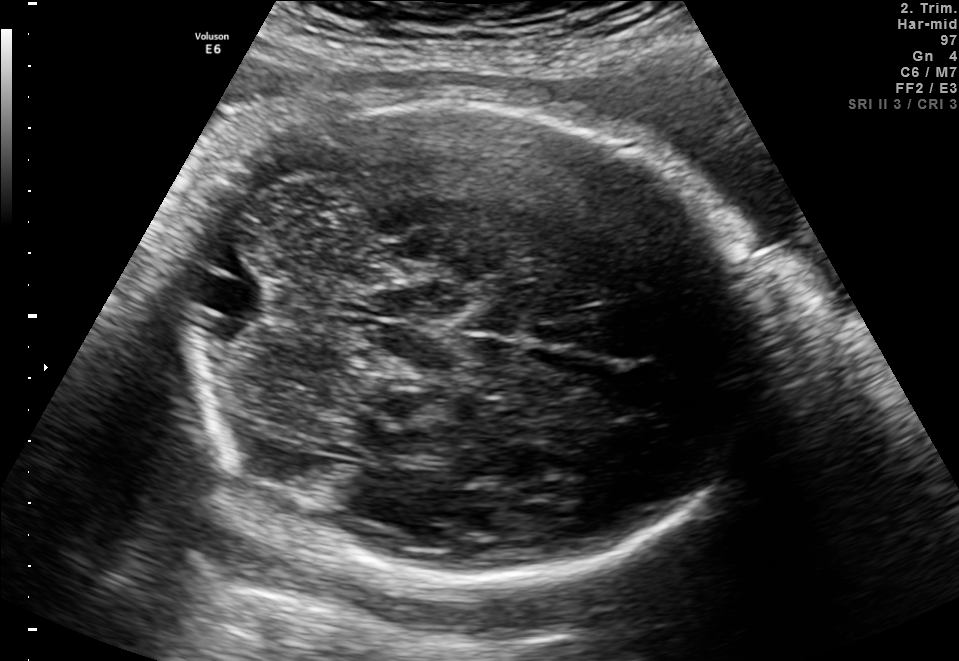
In this fetal brain, trans-cerebellum plane, give bounding boxes for the head outline, cavum septum pellucidum (CSP), and lateral ventricle (LV), where visible.

Head: [167,98,762,575]